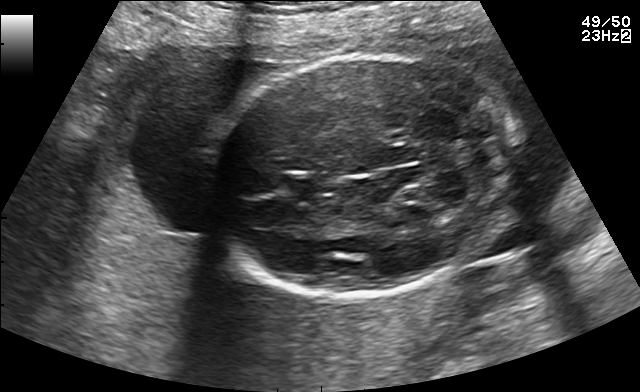
Fetal brain, trans-cerebellum plane. Give [x1,y1,x2,y2] bounding boxes for each visible structure among: fetal head, CSP, LV.

Head: [208,53,517,295]
CSP: [286,172,336,197]